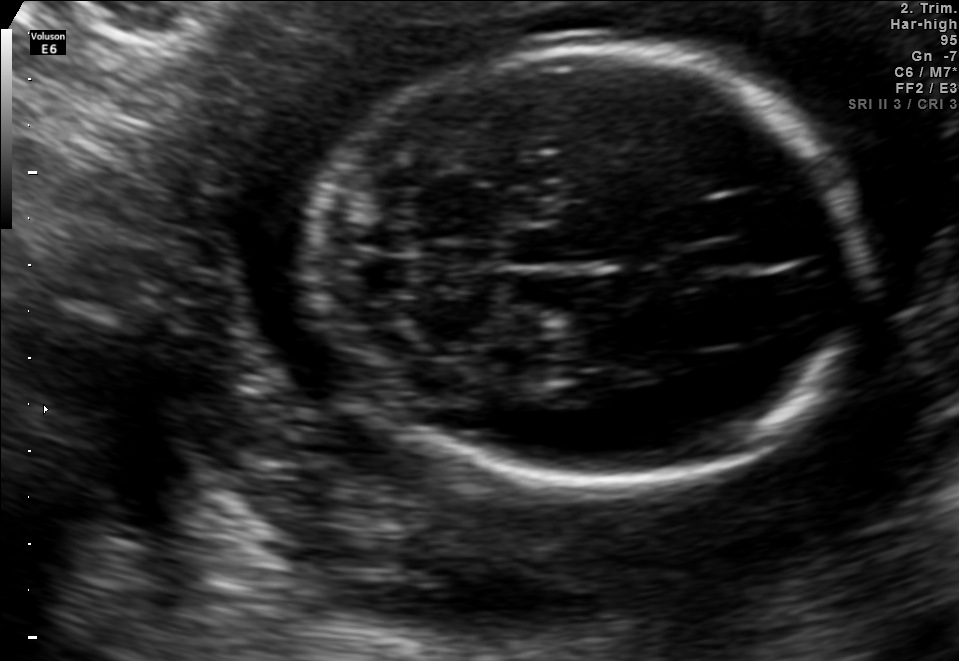
In this fetal brain, trans-cerebellum plane, give bounding boxes for the head outline, cavum septum pellucidum (CSP), and lateral ventricle (LV), where visible.

Head: [312,49,855,482]